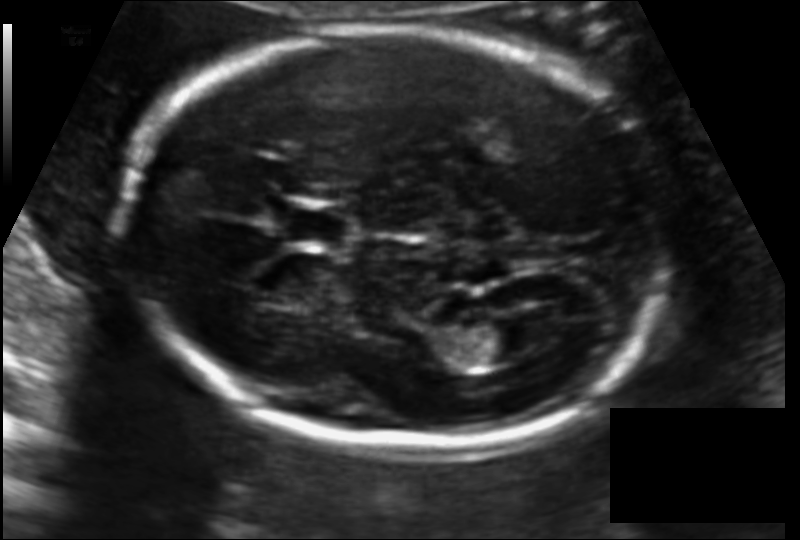
In this fetal head ultrasound, give the bounding box of the lateral ventricle. Image width: 95.2 mm.

[456,311,541,371]